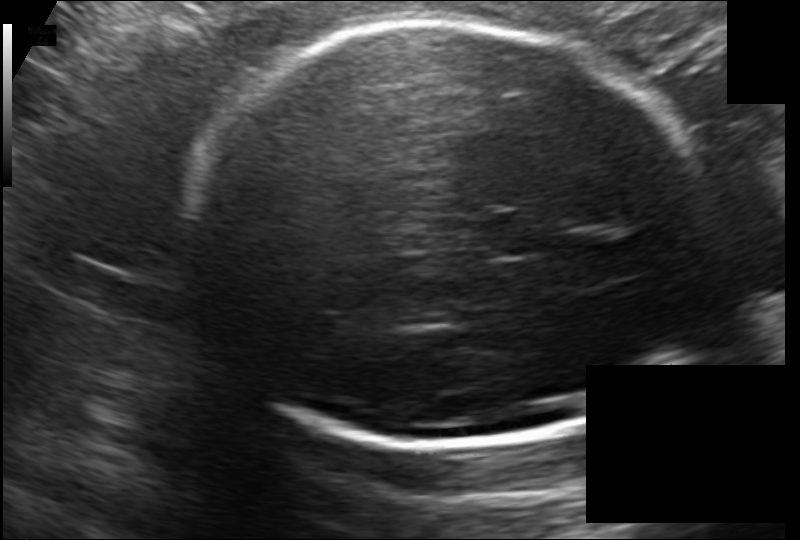
In this fetal head ultrasound, give bounding boxes for the head outline, cavum septum pellucidum (CSP), and lateral ventricle (LV), where visible. Image width: 137.9 mm.

Head: [189,21,705,445]